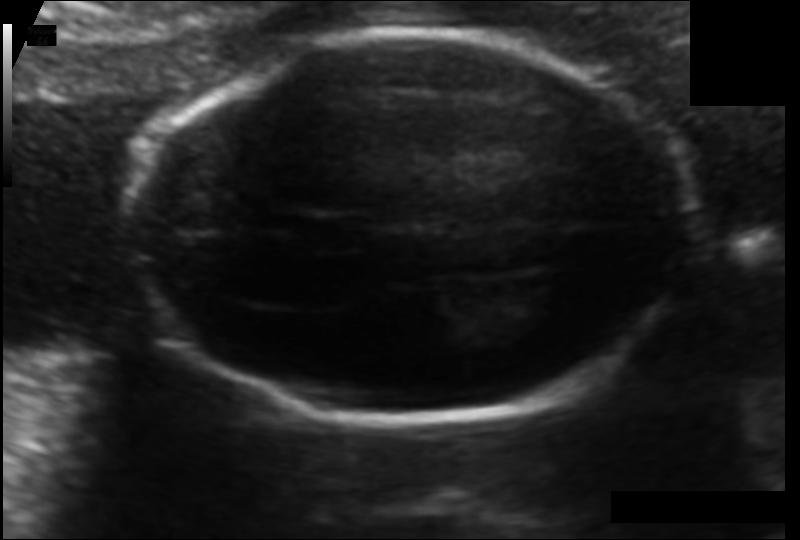
Estimate the fetal head circumference from this 2D ultrasound.

Head circumference: 159.5 mm (image width 82.3 mm).